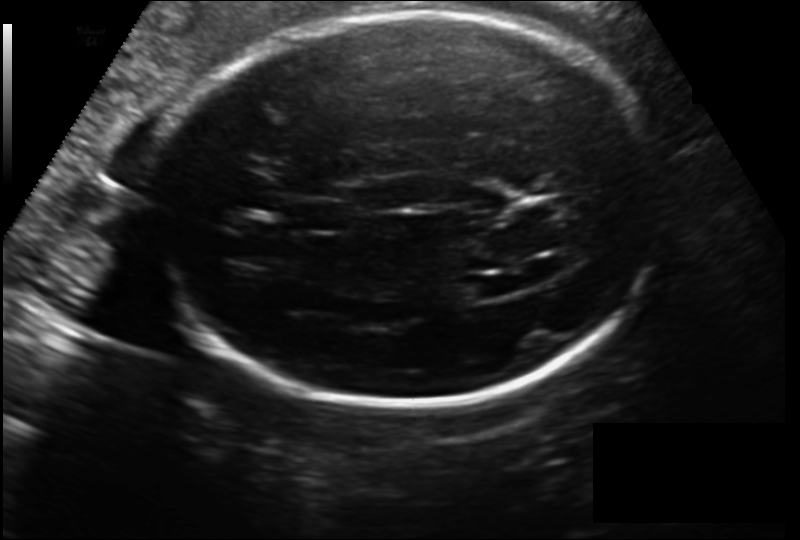
In this fetal head ultrasound, give the bounding box of the lateral ventricle. Image width: 149.1 mm.

[447,274,501,305]